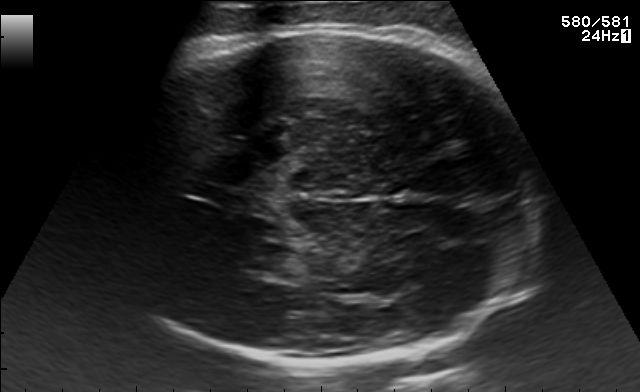
Classify this ultrasound image as one of these — fetal abdomen, fetal brain, fetal femur, fetal thorax, maternal cervix, or other. If it's fetal brain and one of the three standard brain planes (trans-thalamic, trans-cerebellum, trans-ventricular), name which.

Fetal brain (trans-thalamic plane)